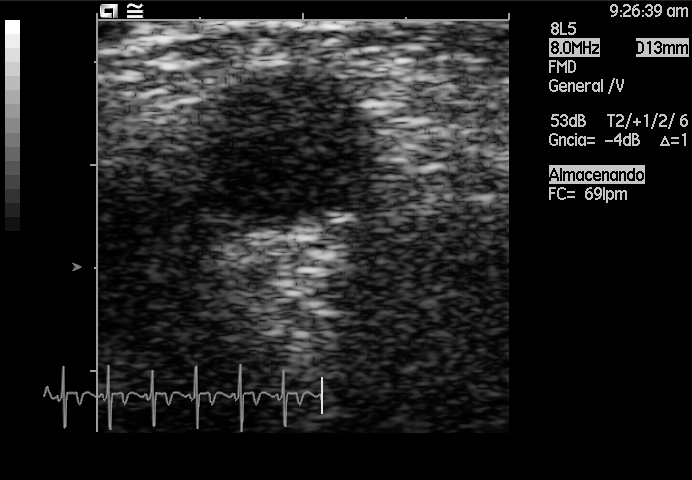
Identify the standard plane in this ultrasound image: fetal abdomen, fetal brain, fetal femur, fetal thorax, maternal cervix, or other. If it's fetal brain and one of the three standard brain planes (trans-thalamic, trans-cerebellum, trans-ventricular), name which.

Other